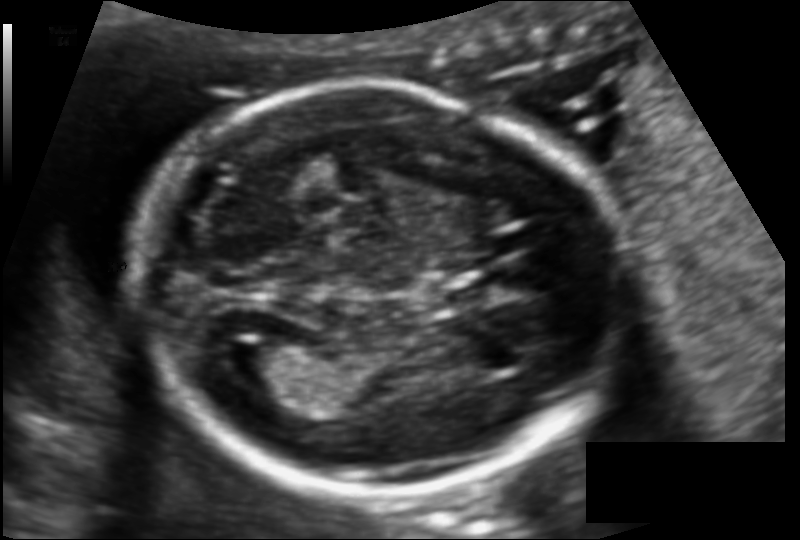
Fetal head ultrasound. Image width: 89.5 mm. Locate the fetal head.

Head: [134,90,614,494]